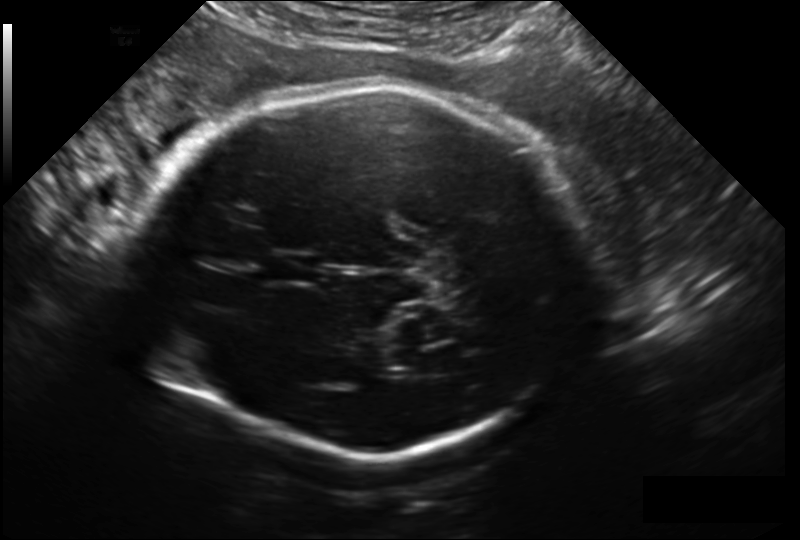
What is the fetal head circumference? Image width is 167.2 mm.

283.0 mm